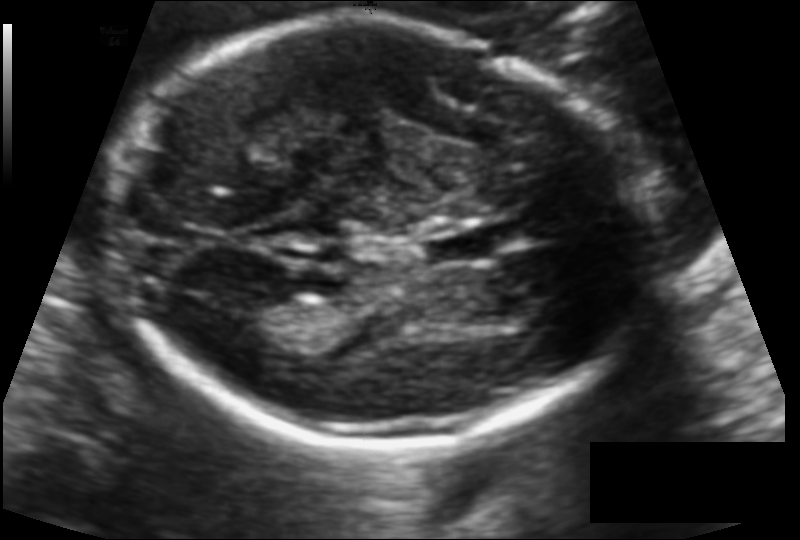
Fetal head ultrasound. Image width: 90.9 mm. Give [x1,y1,x2,y2] bounding boxes for each visible structure among: fetal head, CSP, LV.

Head: [110,20,650,444]
CSP: [417,221,499,270]
Lateral ventricle: [231,287,309,345]